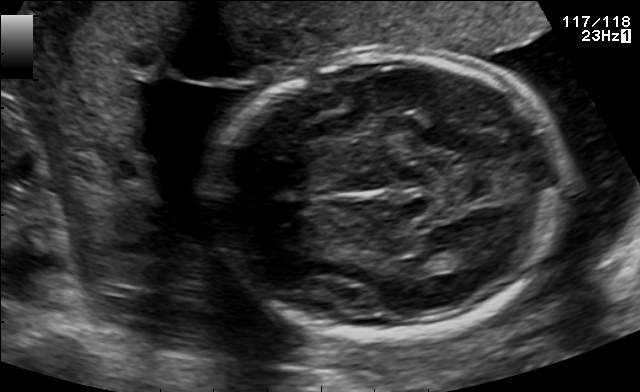
Fetal brain, trans-thalamic plane. Locate the fetal head and, if visible, the cavum septum pellucidum (CSP) and lateral ventricle (LV). Give bounding boxes as [x1,y1,x2,y2].

Head: [208,55,570,334]
Lateral ventricle: [415,242,473,278]